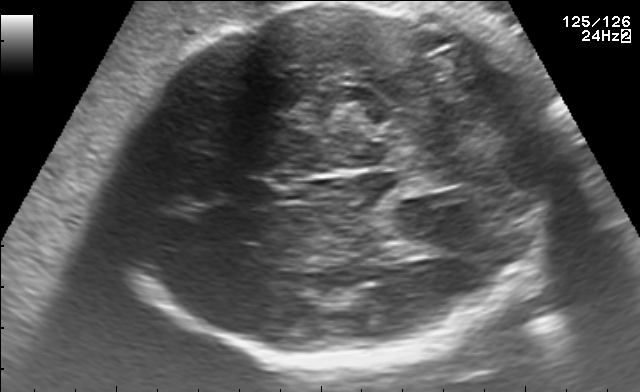
Fetal brain, trans-thalamic plane. Locate the fetal head and, if visible, the cavum septum pellucidum (CSP) and lateral ventricle (LV). Give bounding boxes as [x1,y1,x2,y2].

Head: [113,2,578,366]